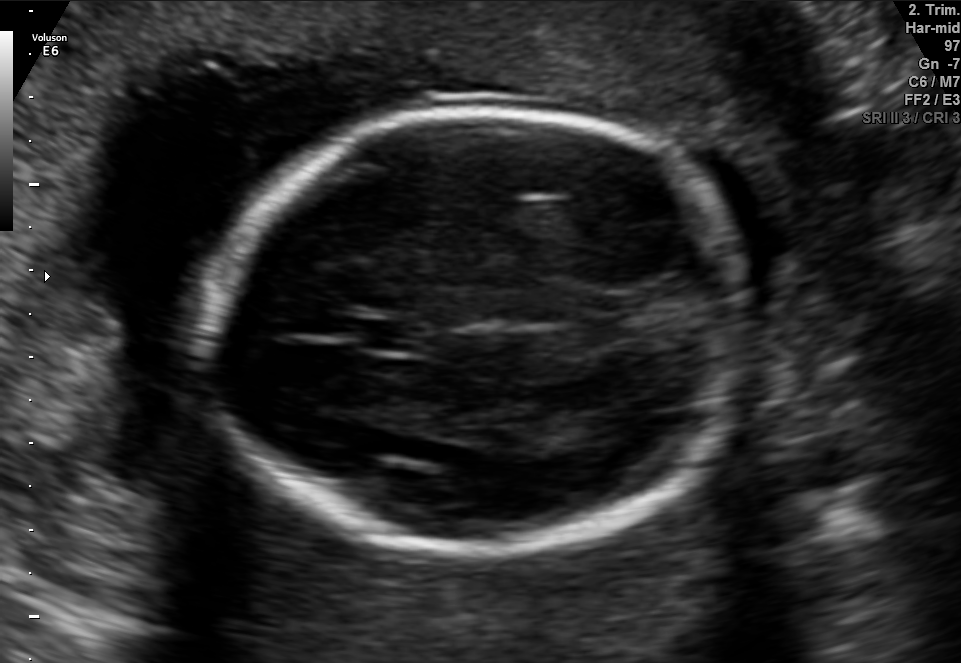
Fetal brain, trans-thalamic plane. Locate the cavum septum pellucidum.

CSP: [358,317,425,352]